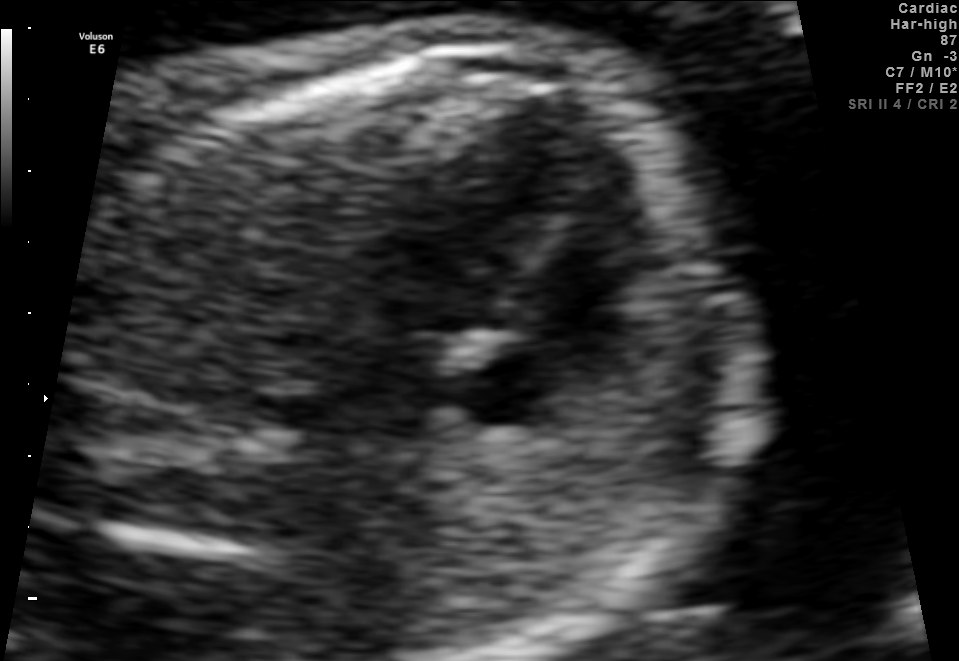
Classify this ultrasound image as one of these — fetal abdomen, fetal brain, fetal femur, fetal thorax, maternal cervix, or other. If it's fetal brain and one of the three standard brain planes (trans-thalamic, trans-cerebellum, trans-ventricular), name which.

Fetal thorax